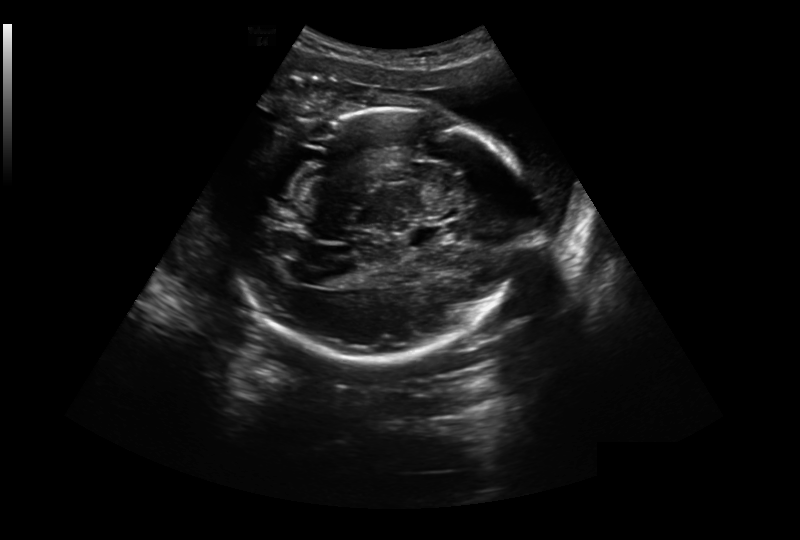
Fetal head ultrasound. Image width: 243.0 mm. Where is the lateral ventricle?

Lateral ventricle bounding box: [322,271,353,288]